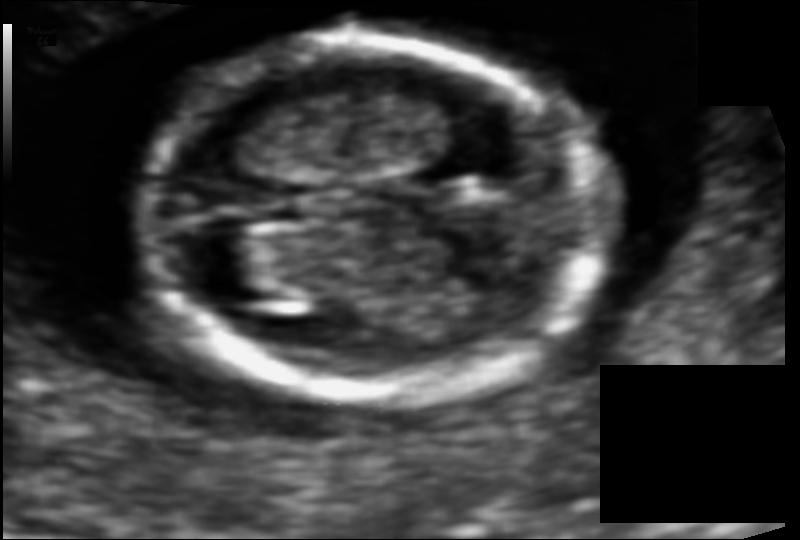
From this fetal ultrasound, estimate the head circumference (image width 59.6 mm).

Head circumference: 99.4 mm.